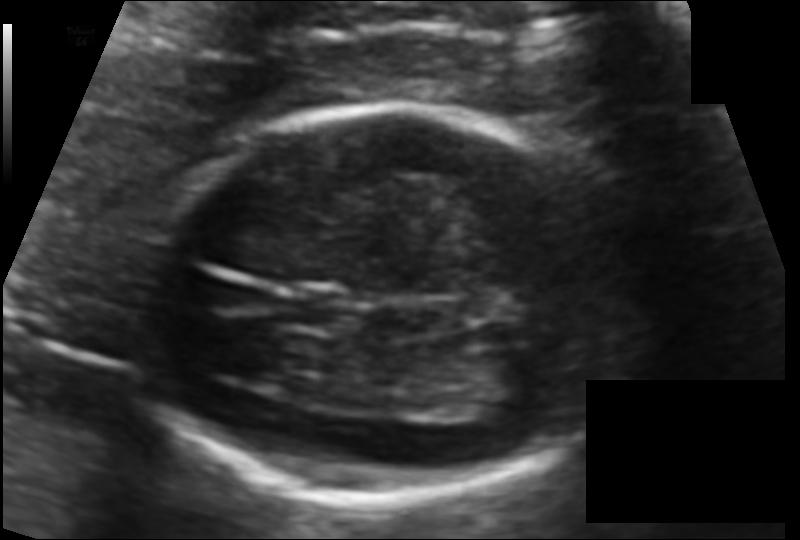
Fetal head ultrasound. Image width: 80.0 mm. Give [x1,y1,x2,y2] bounding boxes for each visible structure among: fetal head, CSP, LV.

Head: [141,105,632,499]